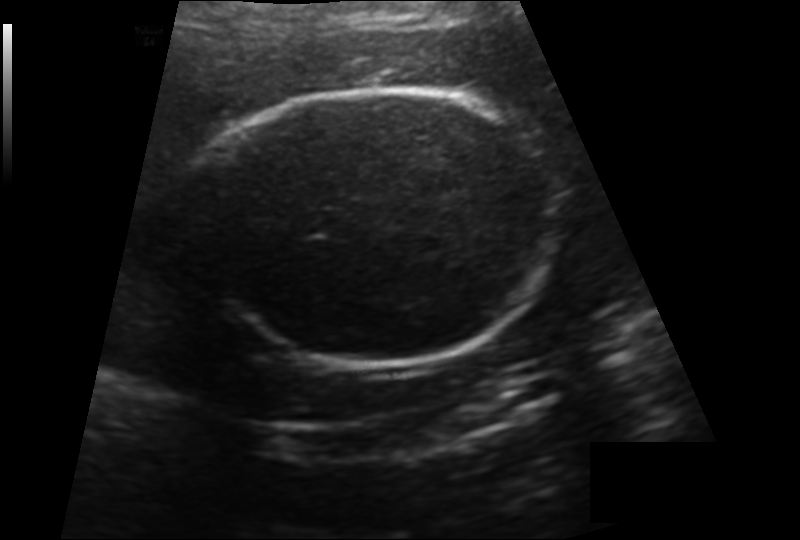
In this fetal head ultrasound, give the bounding box of the fetal head. Image width: 133.0 mm.

[199,87,552,364]